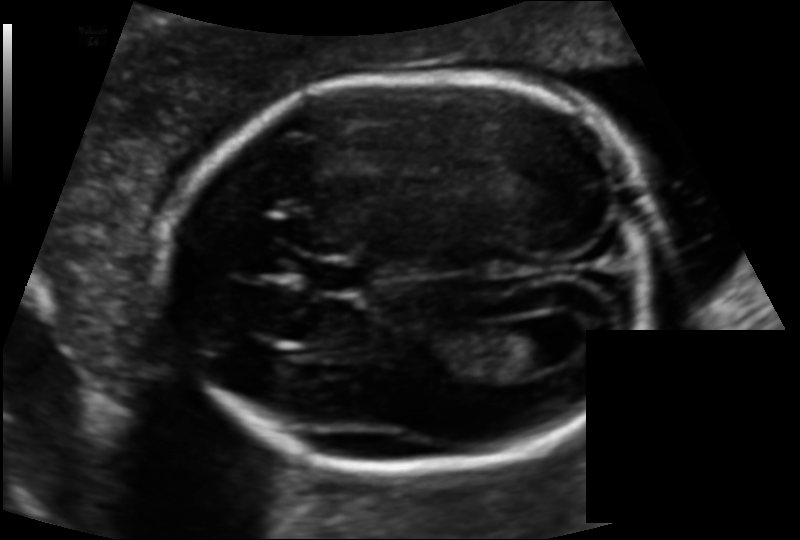
Fetal head ultrasound. Image width: 95.5 mm. Locate the lateral ventricle.

Lateral ventricle: [490,317,567,378]